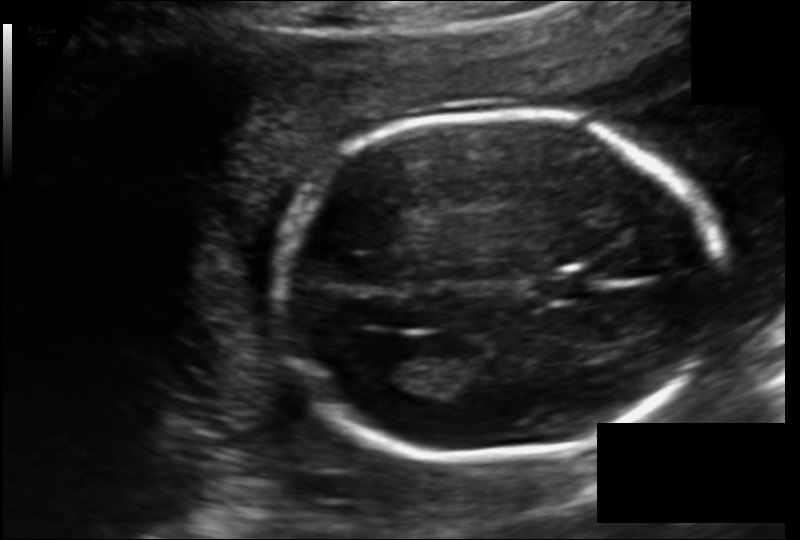
In this fetal head ultrasound, give bounding boxes for the head outline, cavum septum pellucidum (CSP), and lateral ventricle (LV), where visible. Image width: 107.8 mm.

Head: [274,110,729,454]
CSP: [534,268,592,307]
Lateral ventricle: [368,346,439,396]